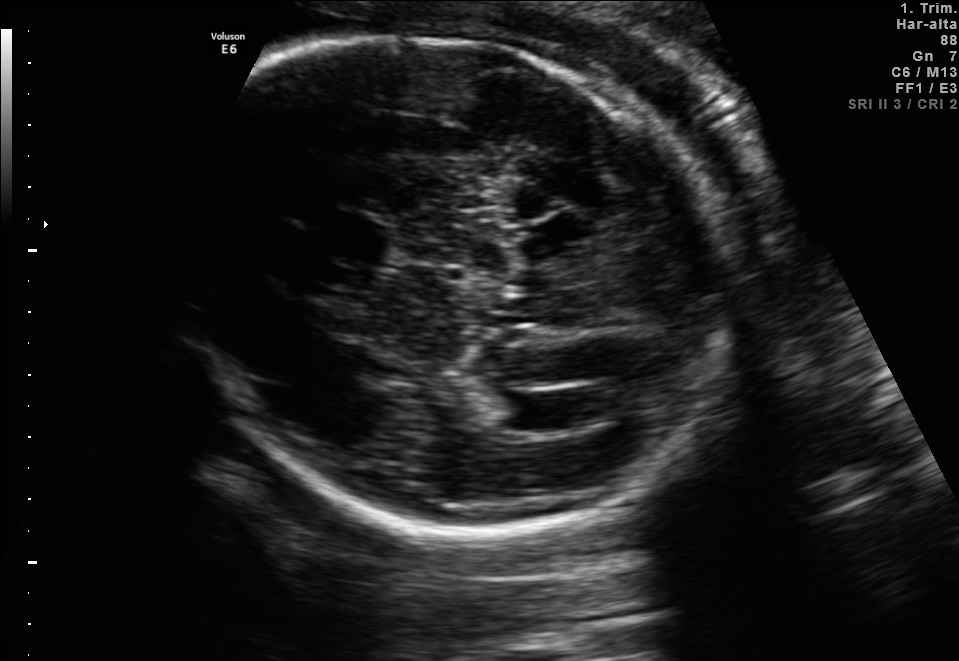
Fetal brain, trans-ventricular plane. Locate the cavum septum pellucidum.

CSP: [336,213,398,267]